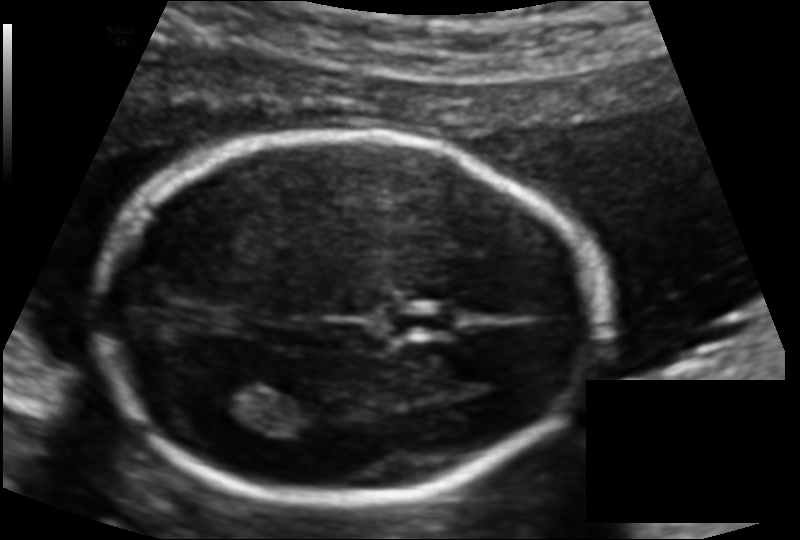
Estimate the fetal head circumference from this 2D ultrasound.

Head circumference: 163.4 mm (image width 91.6 mm).